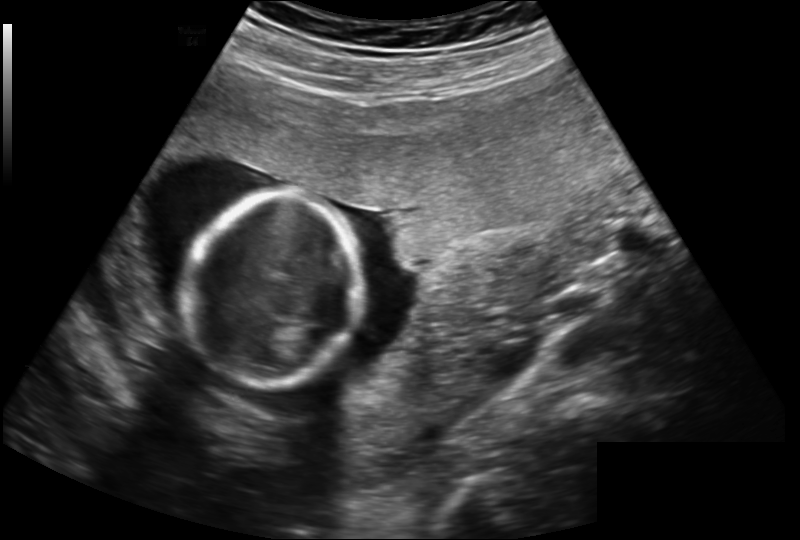
Fetal head ultrasound. Image width: 161.5 mm. Give [x1,y1,x2,y2] bounding boxes for each visible structure among: fetal head, CSP, LV.

Head: [188,193,364,388]